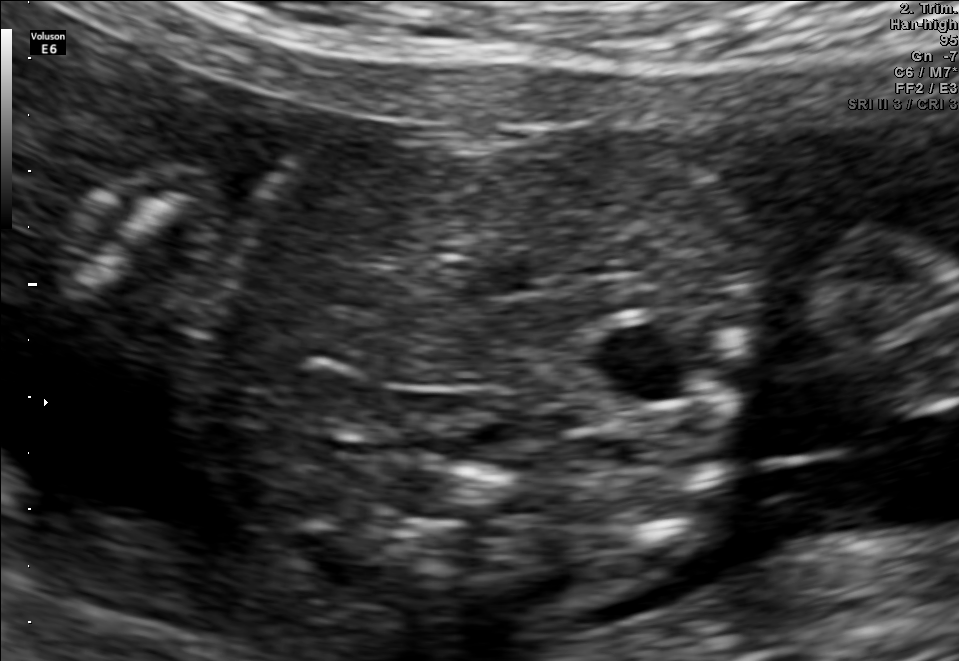
Identify the standard plane in this ultrasound image: fetal abdomen, fetal brain, fetal femur, fetal thorax, maternal cervix, or other. If it's fetal brain and one of the three standard brain planes (trans-thalamic, trans-cerebellum, trans-ventricular), name which.

Fetal abdomen